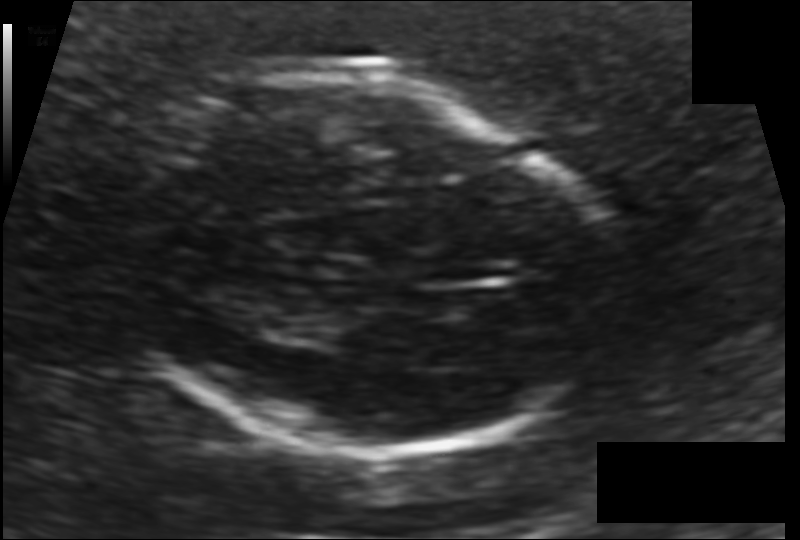
What is the fetal head circumference? Image width is 105.5 mm.

180.0 mm